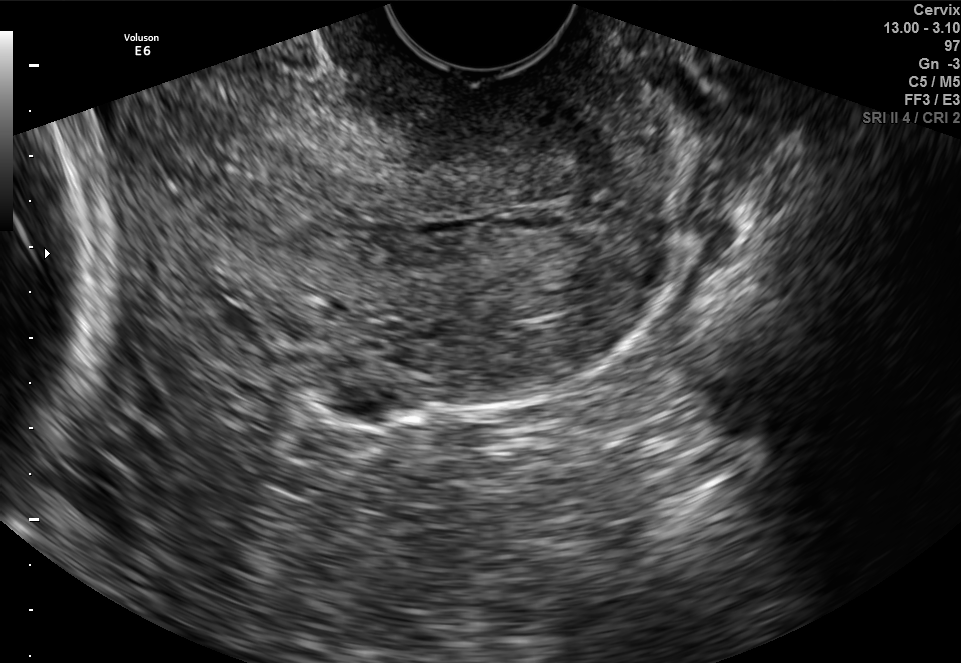
Identify the standard plane in this ultrasound image: fetal abdomen, fetal brain, fetal femur, fetal thorax, maternal cervix, or other. If it's fetal brain and one of the three standard brain planes (trans-thalamic, trans-cerebellum, trans-ventricular), name which.

Maternal cervix